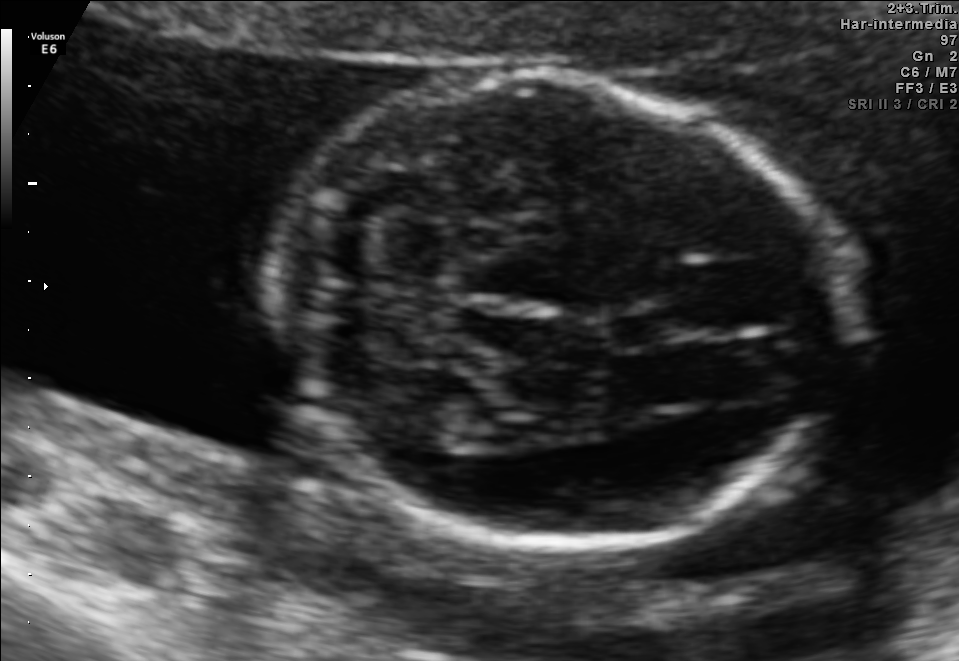
Fetal brain, trans-cerebellum plane. Locate the cavum septum pellucidum.

CSP: [602,303,685,354]